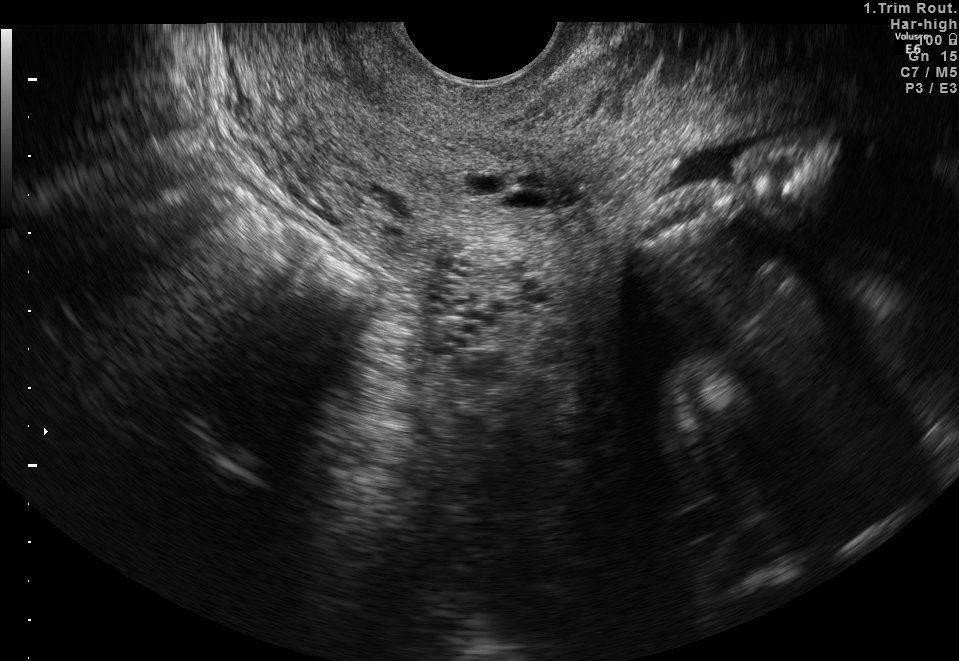
Which standard ultrasound plane is shown: fetal abdomen, fetal brain, fetal femur, fetal thorax, maternal cervix, or other? If it's fetal brain and one of the three standard brain planes (trans-thalamic, trans-cerebellum, trans-ventricular), name which.

Maternal cervix